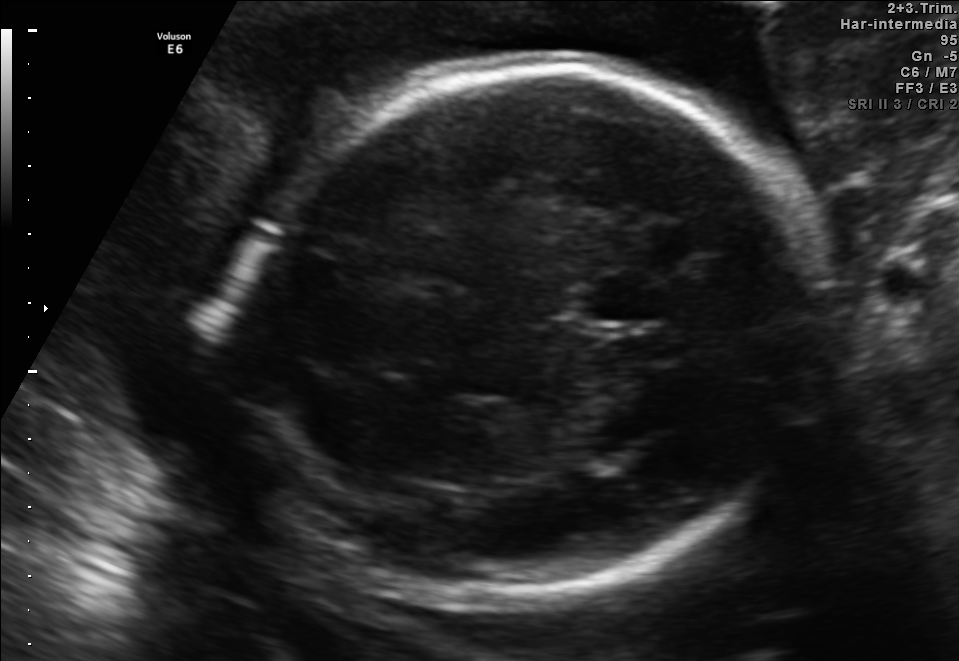
Fetal brain, trans-thalamic plane. Locate the fetal head.

Head: [233,65,804,608]